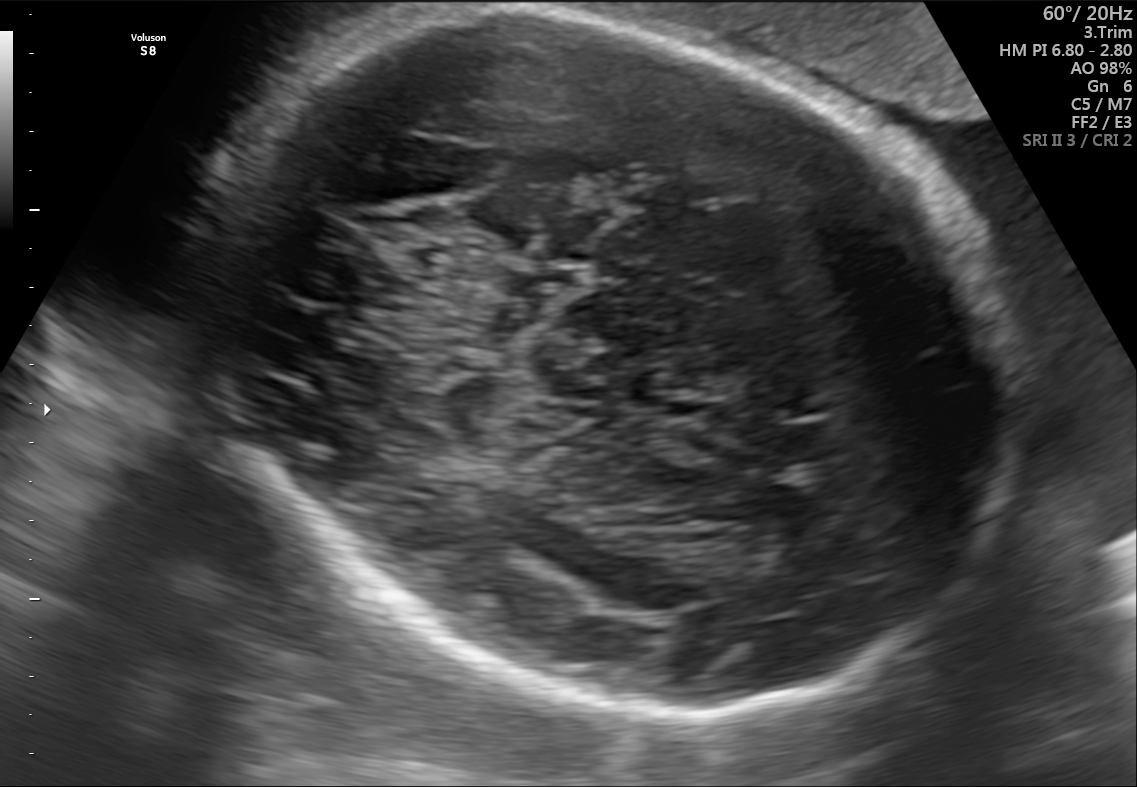
Fetal brain, trans-thalamic plane. Give [x1,y1,x2,y2] bounding boxes for each visible structure among: fetal head, CSP, LV.

Head: [165,8,1020,726]